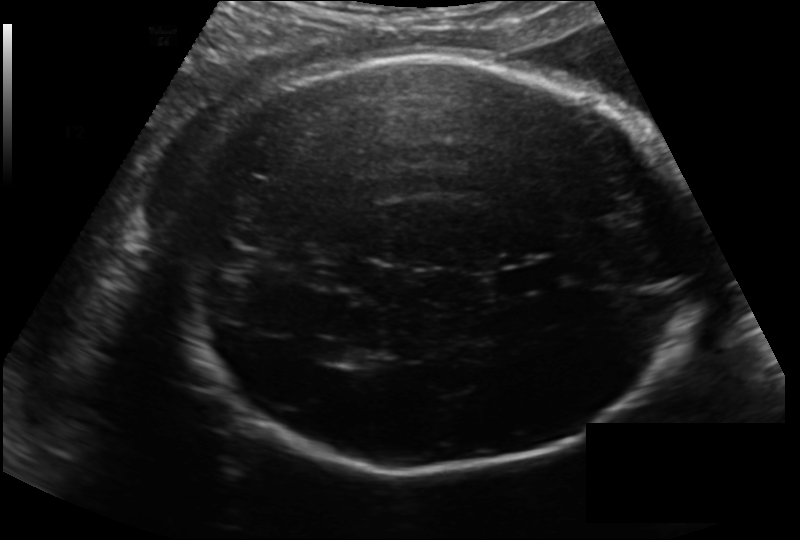
Fetal head ultrasound. Image width: 146.5 mm. Locate the cavum septum pellucidum.

CSP: [490,254,570,302]